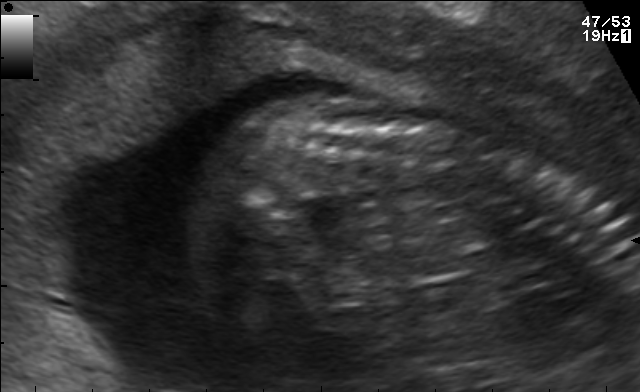
This is a 2D ultrasound frame. Does it show fetal abdomen, fetal brain, fetal femur, fetal thorax, maternal cervix, or other? If it's fetal brain and one of the three standard brain planes (trans-thalamic, trans-cerebellum, trans-ventricular), name which.

Other